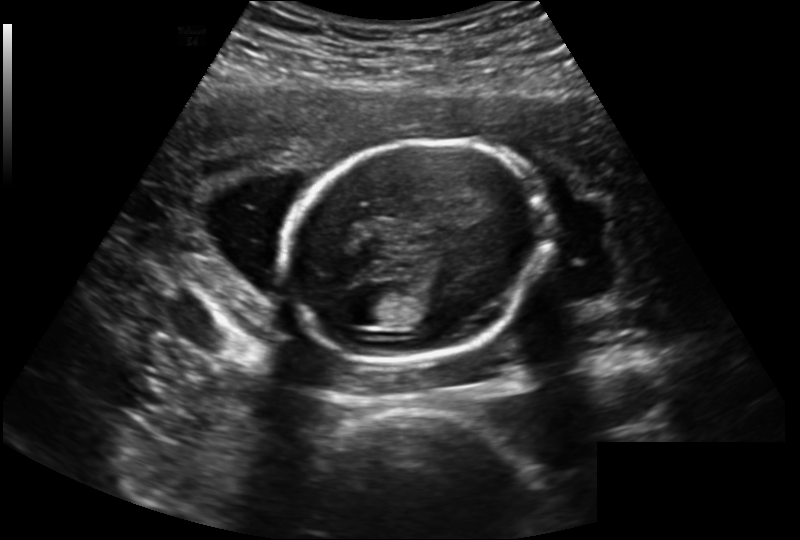
Estimate the fetal head circumference from this 2D ultrasound.

Head circumference: 160.0 mm (image width 161.7 mm).